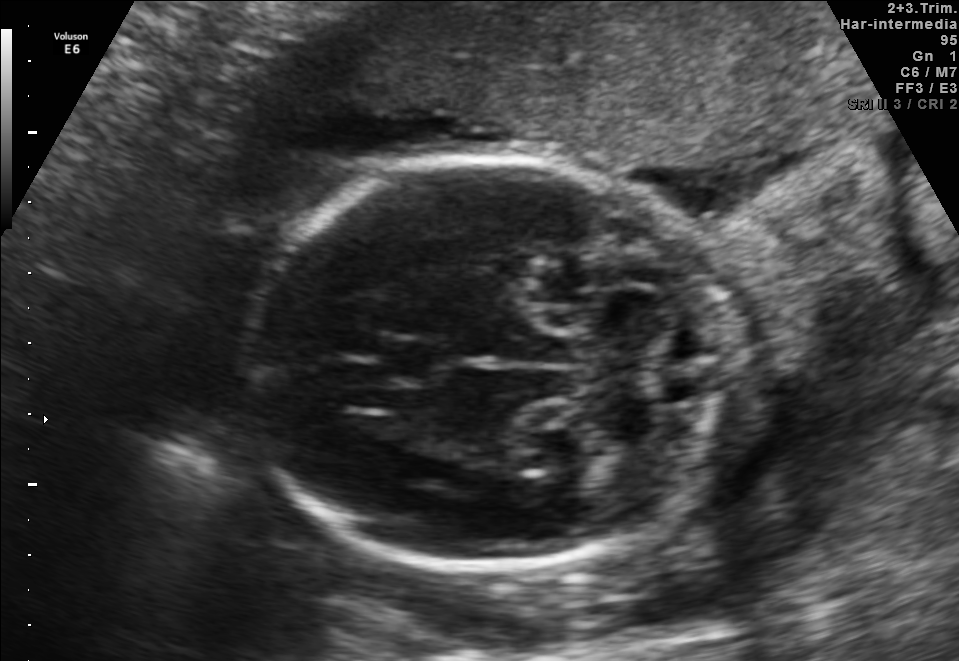
Fetal brain, trans-cerebellum plane. Where is the cavum septum pellucidum?

CSP bounding box: [380,336,442,383]